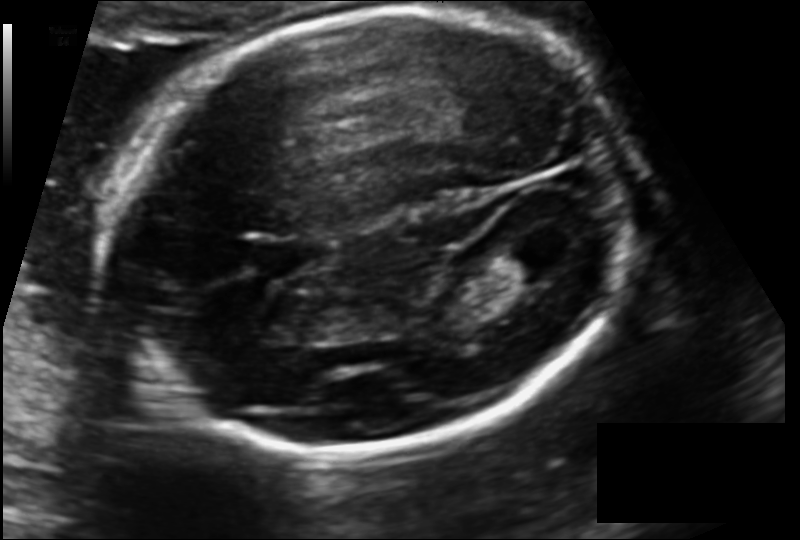
Fetal head ultrasound. Image width: 105.5 mm. Locate the fetal head.

Head: [111,9,637,453]